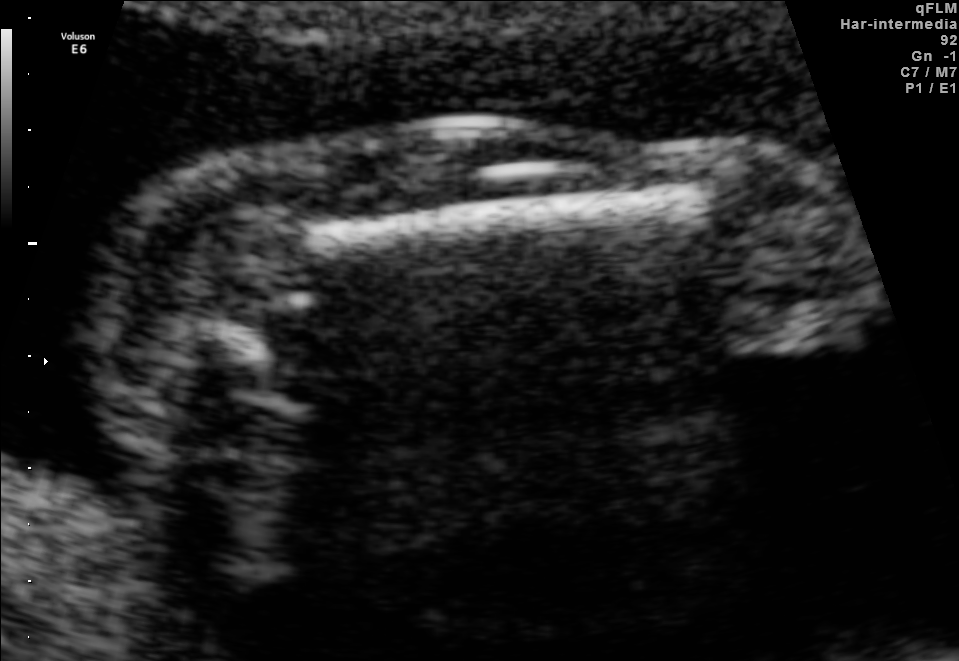
This is a 2D ultrasound frame. Does it show fetal abdomen, fetal brain, fetal femur, fetal thorax, maternal cervix, or other? If it's fetal brain and one of the three standard brain planes (trans-thalamic, trans-cerebellum, trans-ventricular), name which.

Fetal femur